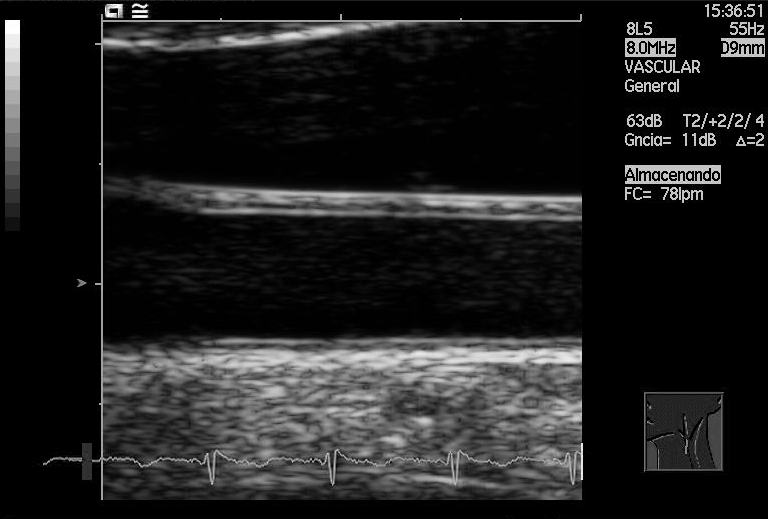
This is a 2D ultrasound frame. Does it show fetal abdomen, fetal brain, fetal femur, fetal thorax, maternal cervix, or other? If it's fetal brain and one of the three standard brain planes (trans-thalamic, trans-cerebellum, trans-ventricular), name which.

Other